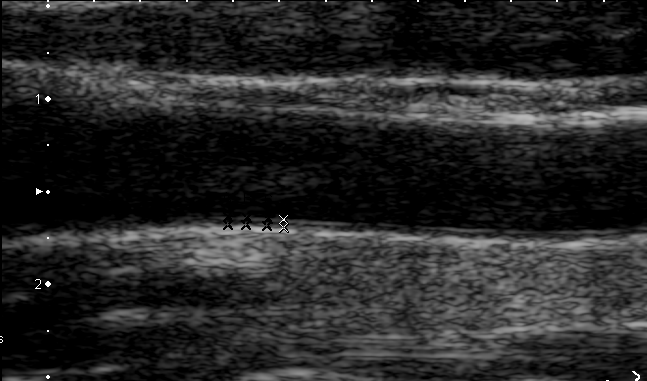
Which standard ultrasound plane is shown: fetal abdomen, fetal brain, fetal femur, fetal thorax, maternal cervix, or other? If it's fetal brain and one of the three standard brain planes (trans-thalamic, trans-cerebellum, trans-ventricular), name which.

Other